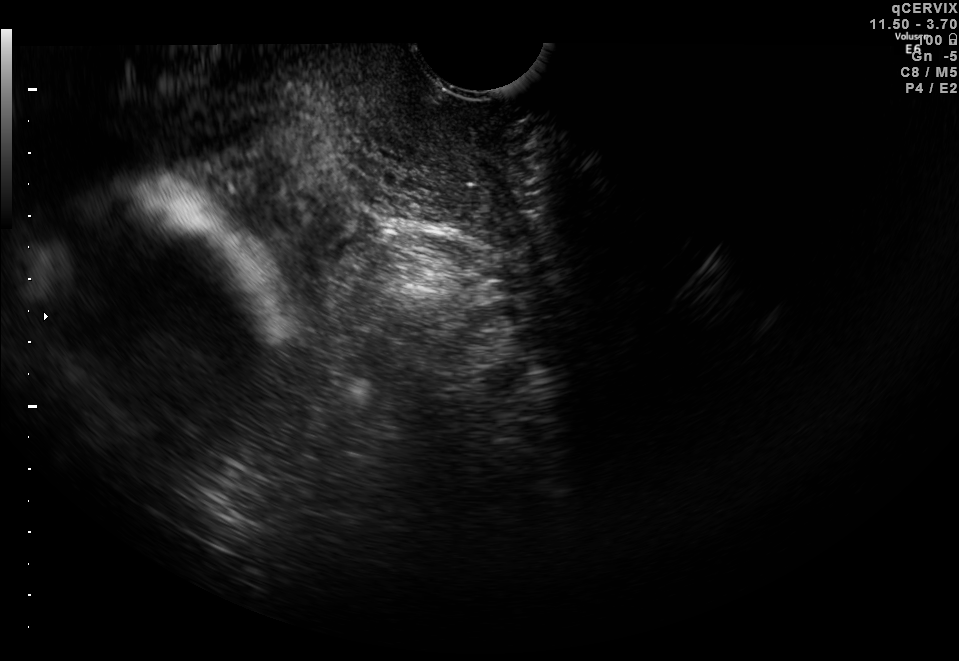
Identify the standard plane in this ultrasound image: fetal abdomen, fetal brain, fetal femur, fetal thorax, maternal cervix, or other. If it's fetal brain and one of the three standard brain planes (trans-thalamic, trans-cerebellum, trans-ventricular), name which.

Maternal cervix